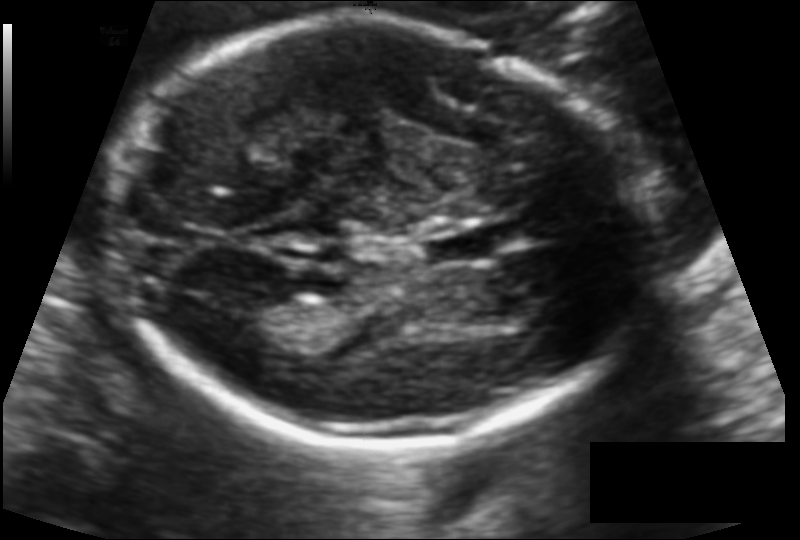
What is the fetal head circumference? Image width is 90.9 mm.

179.2 mm